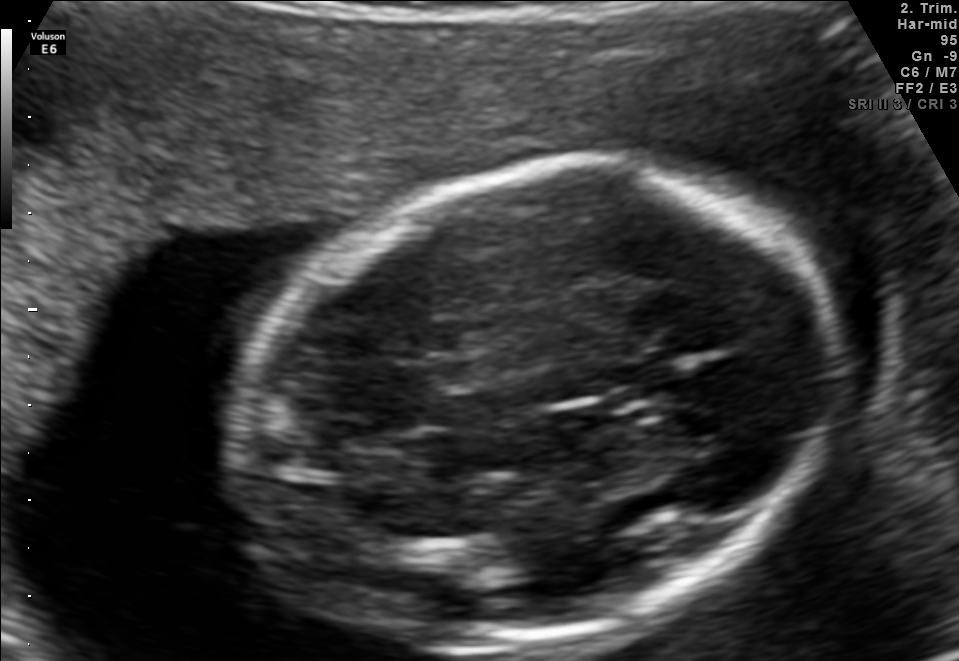
Fetal brain, trans-thalamic plane. Locate the fetal head and, if visible, the cavum septum pellucidum (CSP) and lateral ventricle (LV). Give bounding boxes as [x1,y1,x2,y2].

Head: [232,155,839,654]